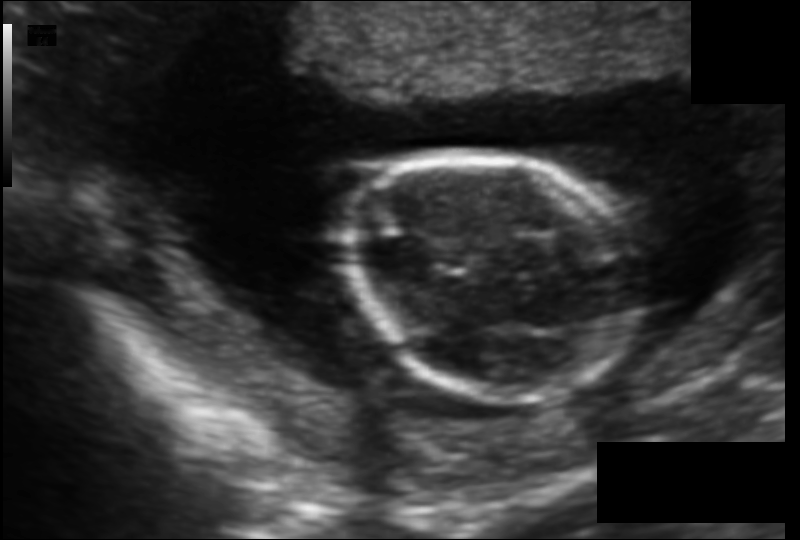
In this fetal head ultrasound, give the bounding box of the fetal head. Image width: 92.1 mm.

[347,149,643,403]